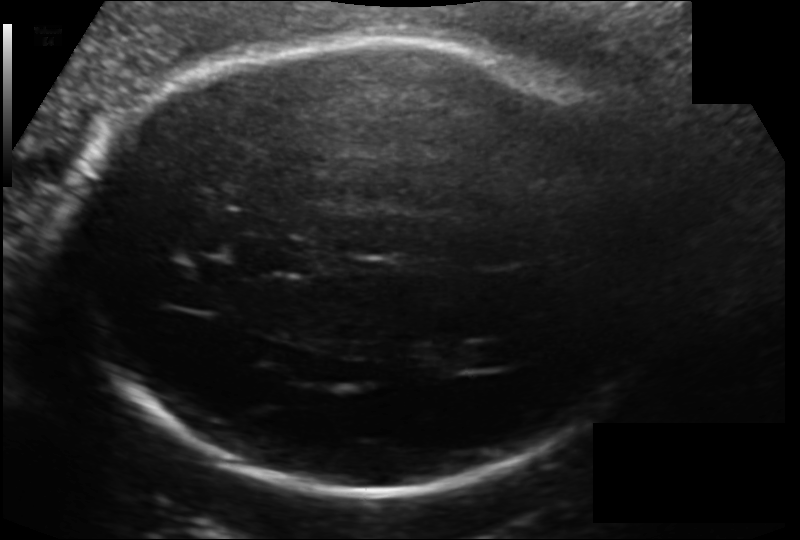
Fetal head ultrasound. Image width: 123.2 mm. Locate the fetal head.

Head: [72,38,657,493]